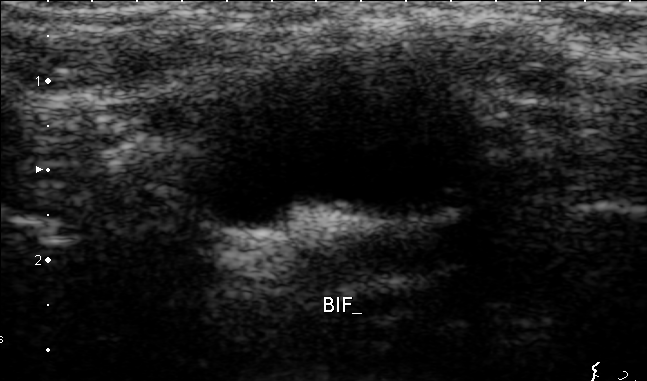
Which standard ultrasound plane is shown: fetal abdomen, fetal brain, fetal femur, fetal thorax, maternal cervix, or other? If it's fetal brain and one of the three standard brain planes (trans-thalamic, trans-cerebellum, trans-ventricular), name which.

Other